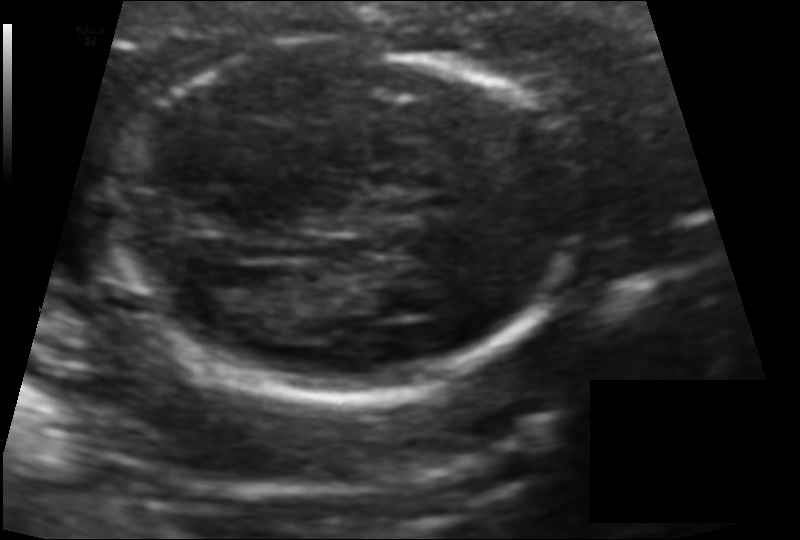
In this fetal head ultrasound, give bounding boxes for the head outline, cavum septum pellucidum (CSP), and lateral ventricle (LV), where visible. Image width: 81.1 mm.

Head: [117,42,571,397]